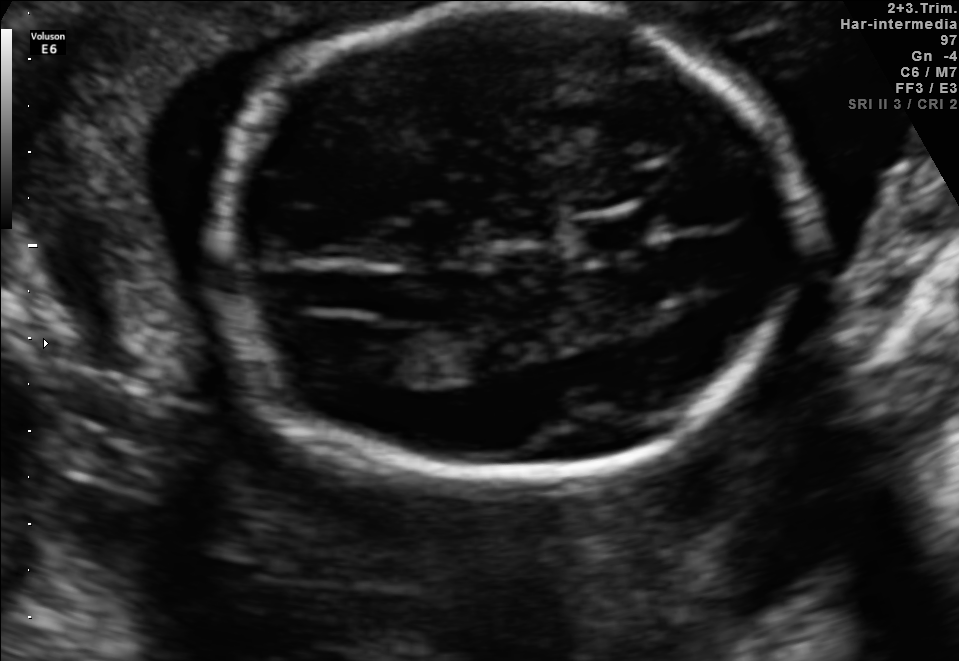
Fetal brain, trans-ventricular plane. Locate the fetal head.

Head: [196,2,831,497]